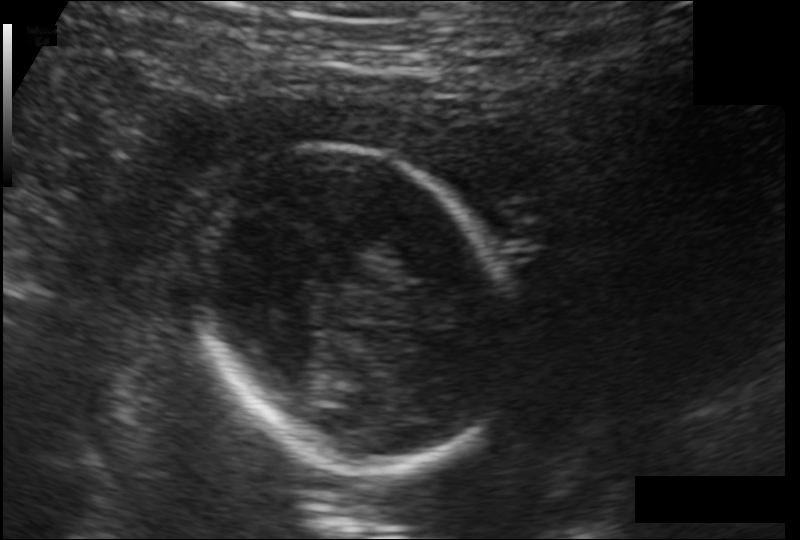
What is the fetal head circumference? Image width is 116.5 mm.

146.2 mm